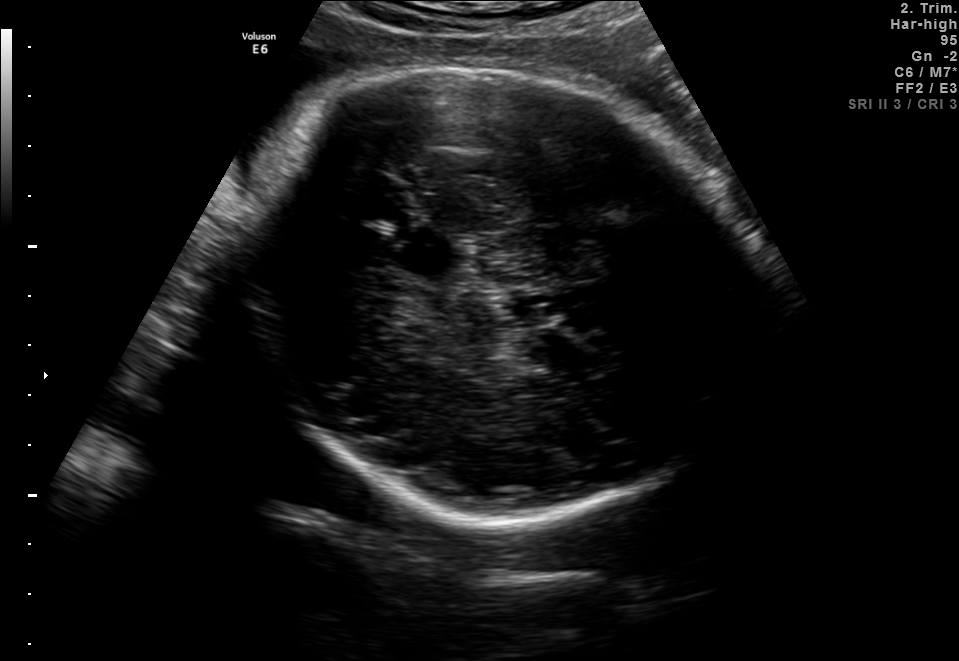
Fetal brain, trans-thalamic plane. Where is the fetal head?

Head bounding box: [227,65,764,522]